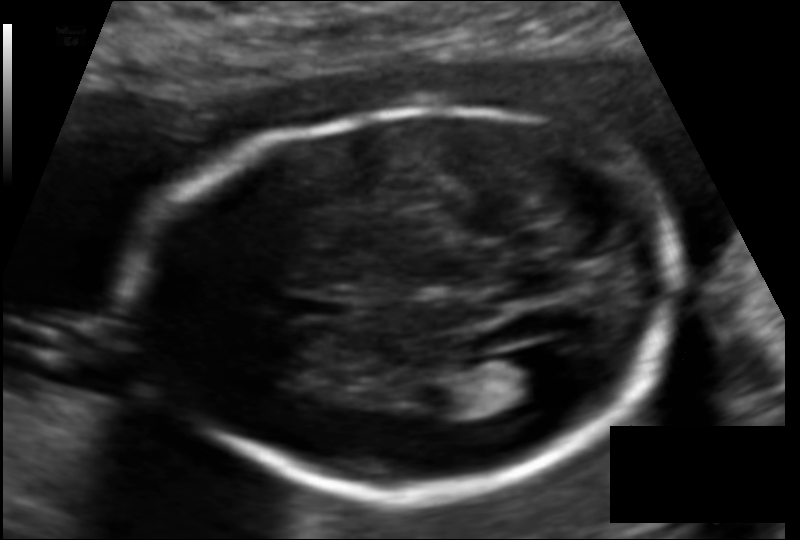
What is the fetal head circumference? Image width is 91.1 mm.

176.0 mm